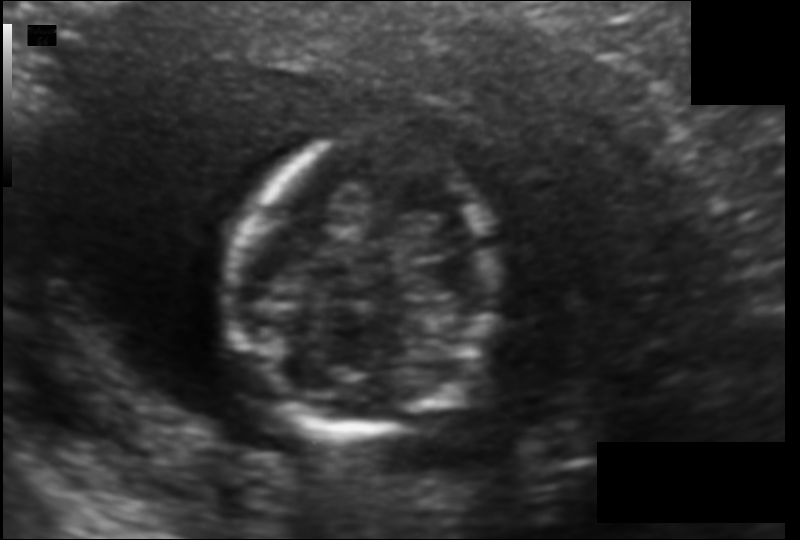
Estimate the fetal head circumference from this 2D ultrasound.

Head circumference: 97.5 mm (image width 83.0 mm).